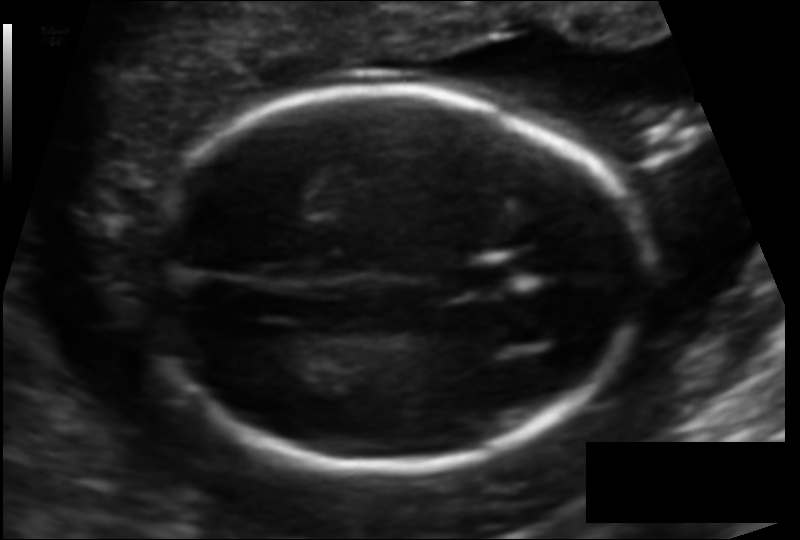
What is the fetal head circumference? Image width is 91.5 mm.

162.0 mm